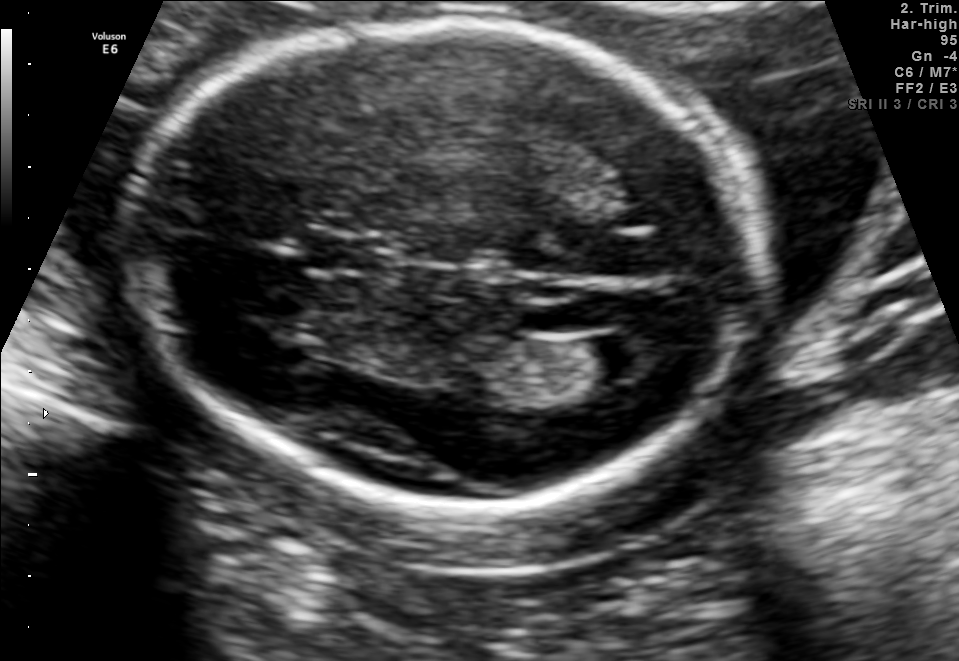
In this fetal brain, trans-ventricular plane, give bounding boxes for the head outline, cavum septum pellucidum (CSP), and lateral ventricle (LV), where visible.

Head: [114,6,785,521]
CSP: [297,223,402,287]
Lateral ventricle: [583,319,667,387]